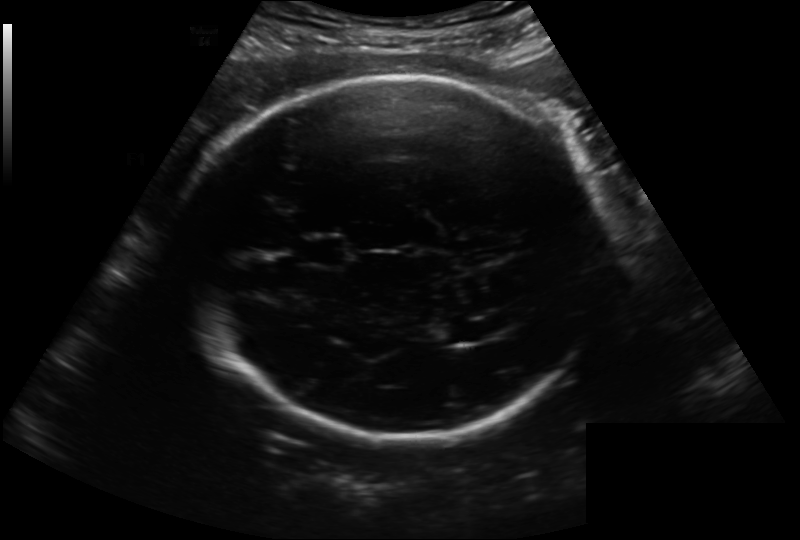
Fetal head ultrasound. Image width: 177.3 mm. Locate the fetal head.

Head: [179,74,607,436]